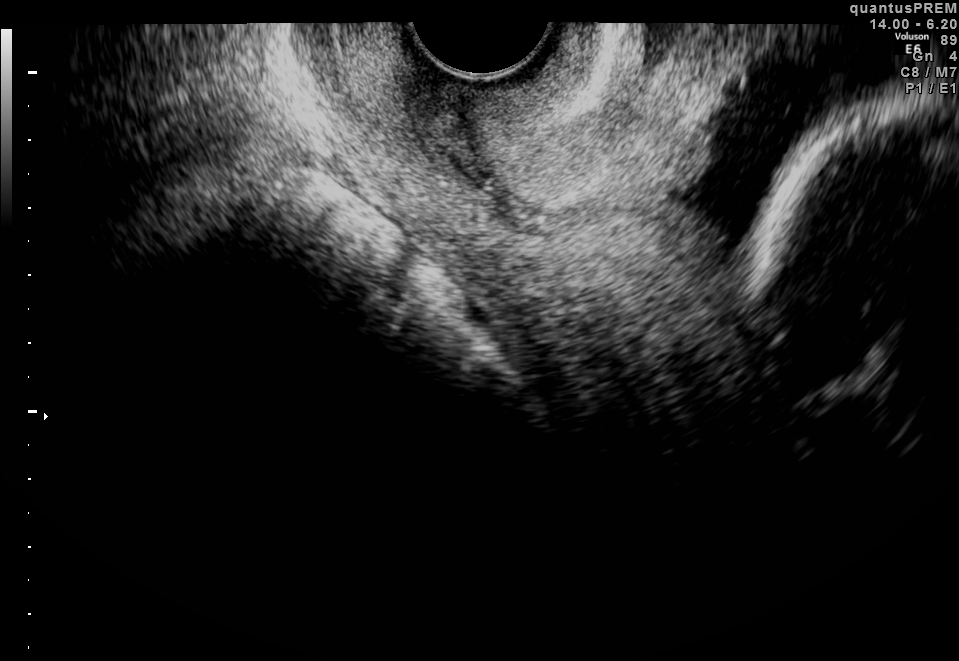
Which standard ultrasound plane is shown: fetal abdomen, fetal brain, fetal femur, fetal thorax, maternal cervix, or other? If it's fetal brain and one of the three standard brain planes (trans-thalamic, trans-cerebellum, trans-ventricular), name which.

Maternal cervix